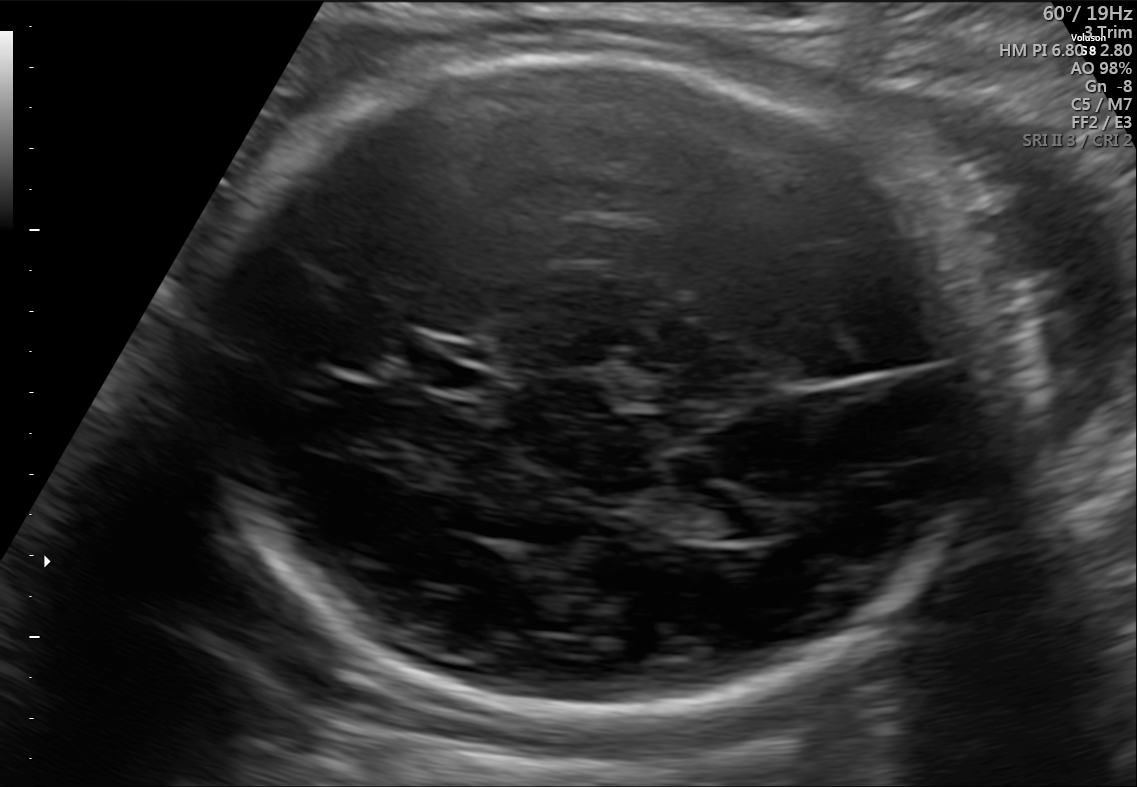
Fetal brain, trans-ventricular plane. Locate the lateral ventricle.

Lateral ventricle: [703,506,782,540]